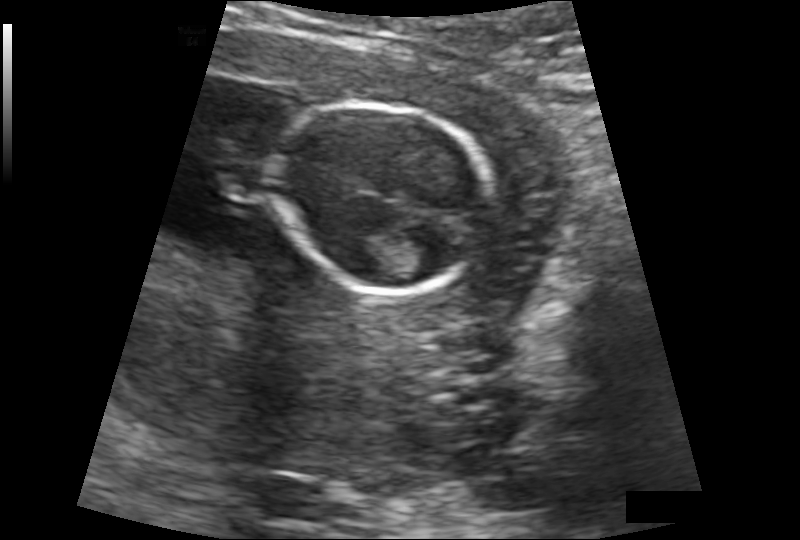
Measure the fetal head circumference shown in this ultrasound image. Image width: 105.8 mm.

Head circumference: 88.5 mm.